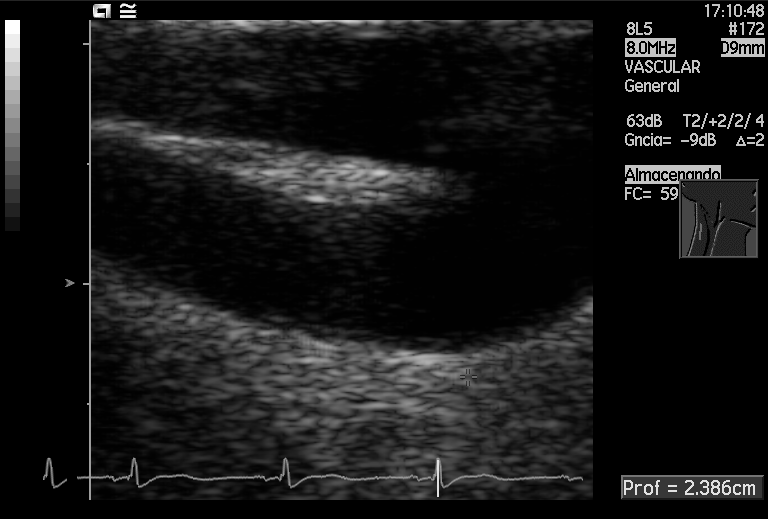
Classify this ultrasound image as one of these — fetal abdomen, fetal brain, fetal femur, fetal thorax, maternal cervix, or other. If it's fetal brain and one of the three standard brain planes (trans-thalamic, trans-cerebellum, trans-ventricular), name which.

Other